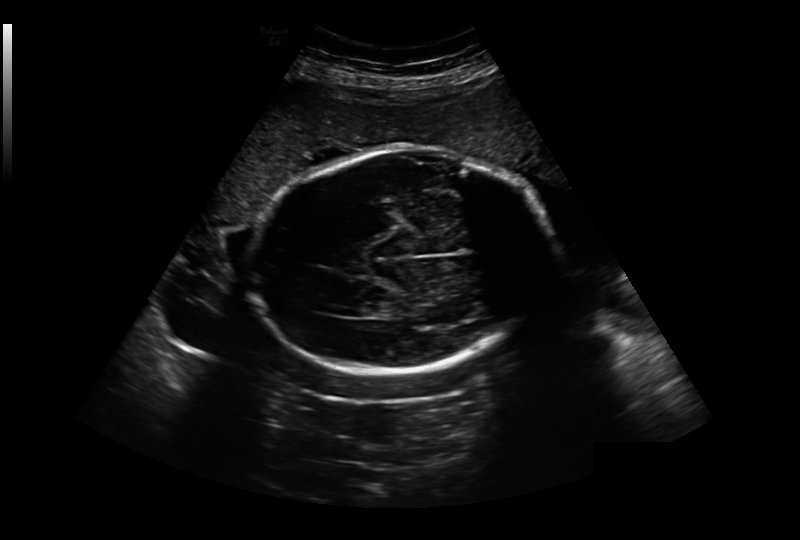
Fetal head ultrasound. Image width: 278.8 mm. Where is the fetal head?

Head bounding box: [249,147,556,372]